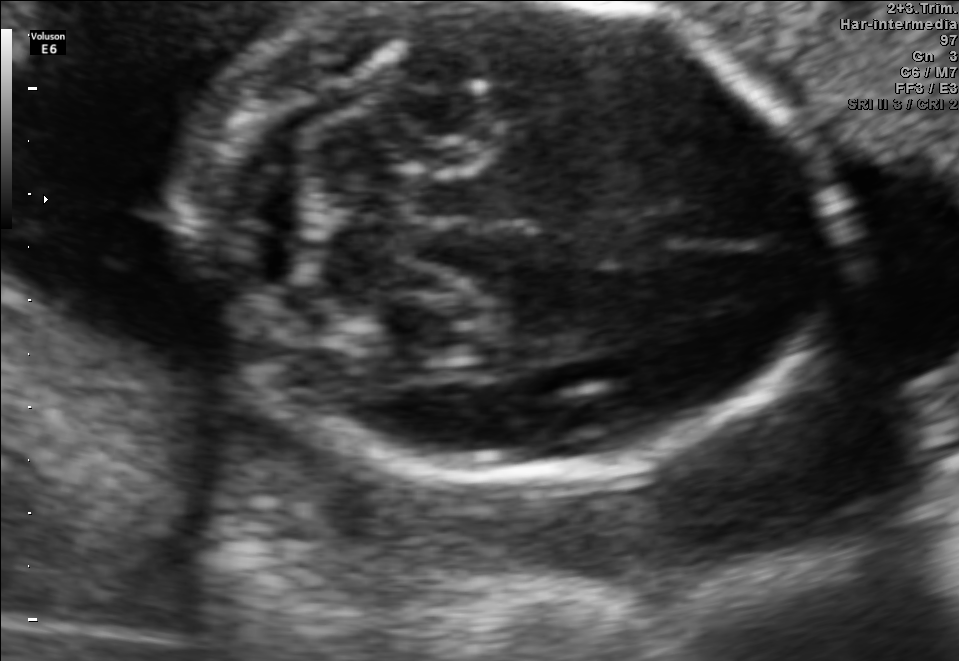
Fetal brain, trans-cerebellum plane. Give [x1,y1,x2,y2] bounding boxes for each visible structure among: fetal head, CSP, LV.

Head: [174,4,841,469]